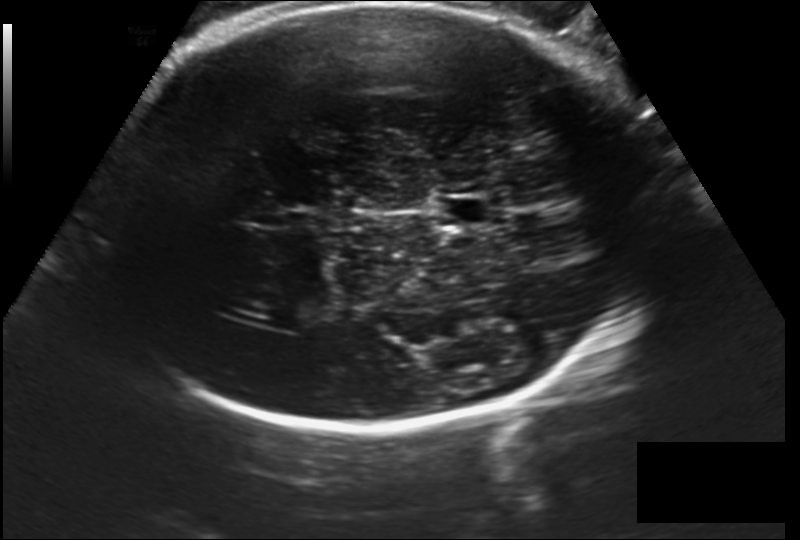
Fetal head ultrasound. Image width: 162.0 mm. Locate the fetal head.

Head: [106,2,661,428]